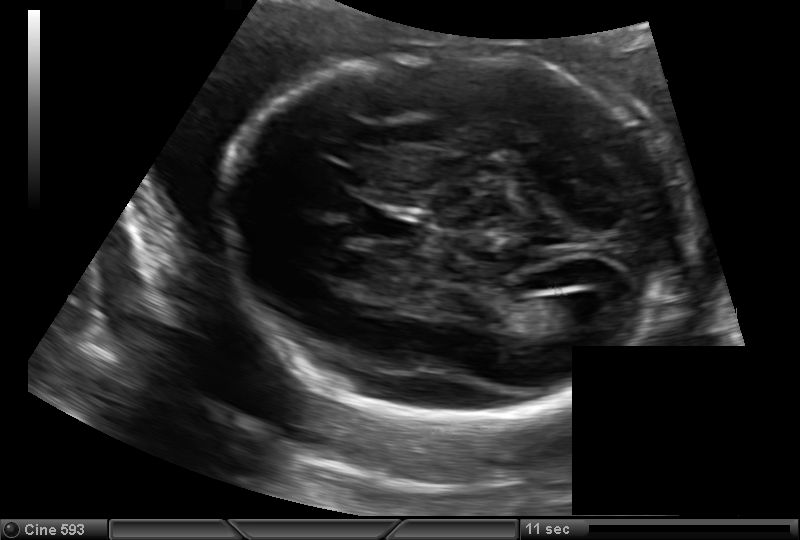
Fetal head ultrasound. Image width: 115.2 mm. Where is the lateral ventricle?

Lateral ventricle bounding box: [535,292,598,332]